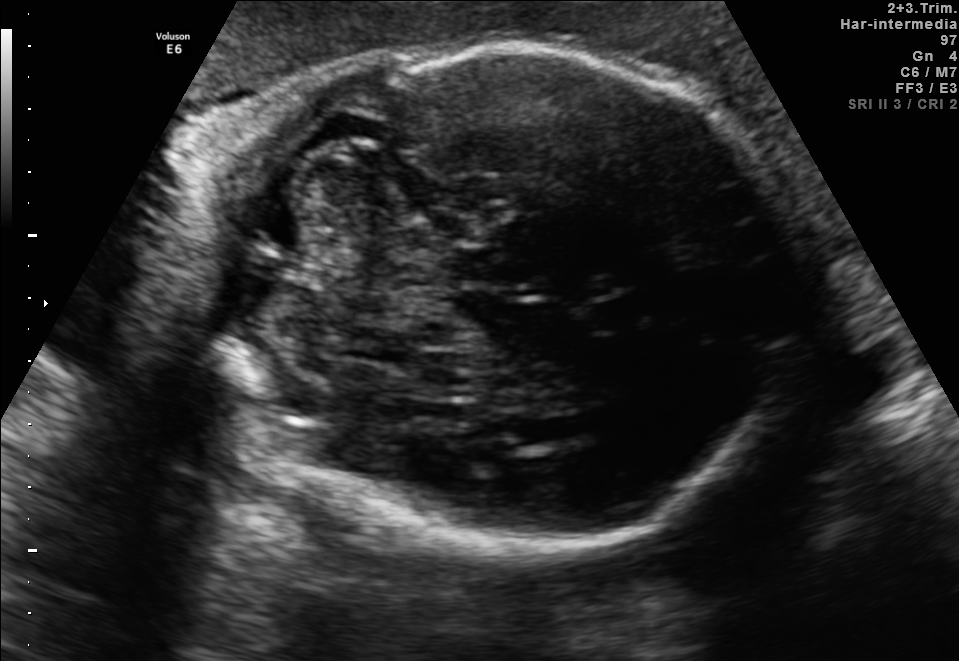
Classify this ultrasound image as one of these — fetal abdomen, fetal brain, fetal femur, fetal thorax, maternal cervix, or other. If it's fetal brain and one of the three standard brain planes (trans-thalamic, trans-cerebellum, trans-ventricular), name which.

Fetal brain (trans-cerebellum plane)